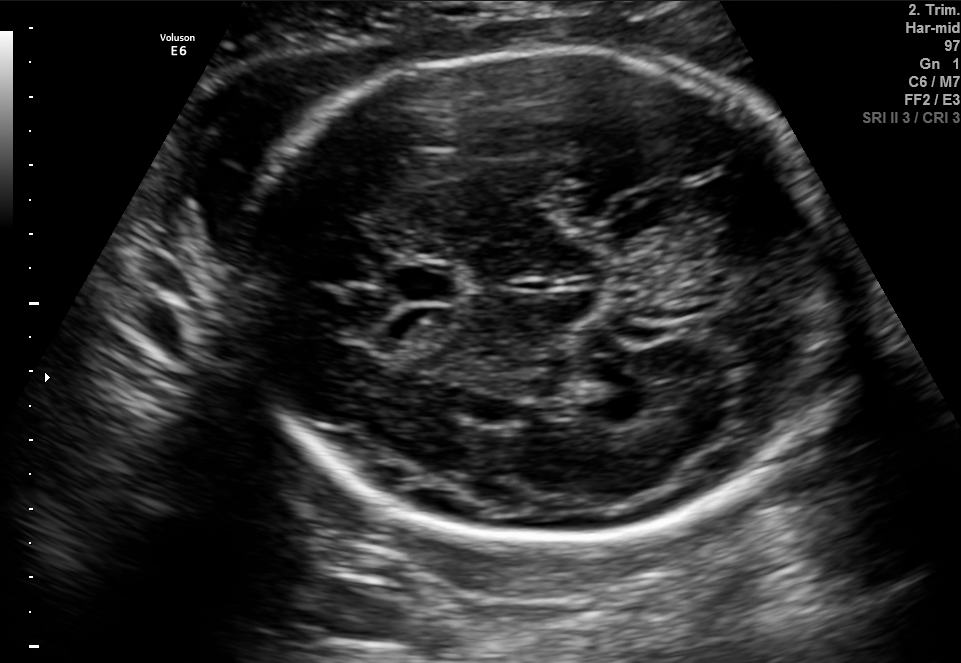
Identify the standard plane in this ultrasound image: fetal abdomen, fetal brain, fetal femur, fetal thorax, maternal cervix, or other. If it's fetal brain and one of the three standard brain planes (trans-thalamic, trans-cerebellum, trans-ventricular), name which.

Fetal brain (trans-thalamic plane)